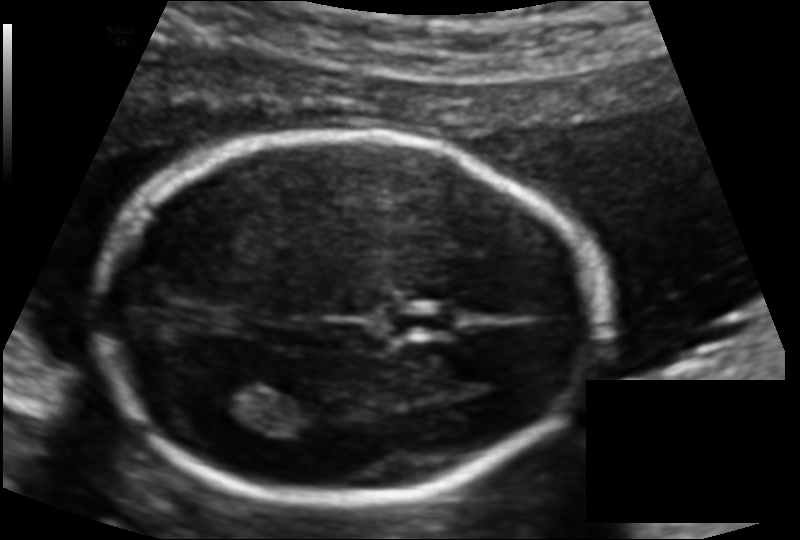
Fetal head ultrasound. Image width: 91.6 mm. Where is the lateral ventricle?

Lateral ventricle bounding box: [200,363,285,435]